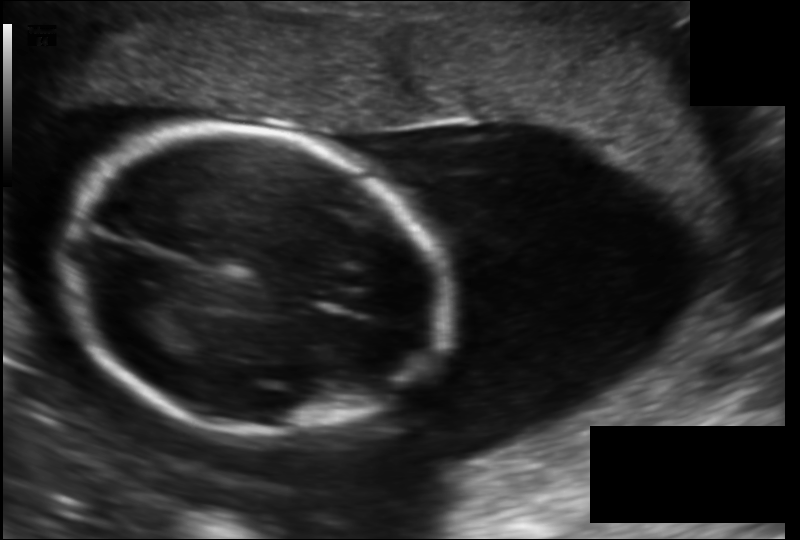
Estimate the fetal head circumference from this 2D ultrasound. Image width: 124.6 mm.

Head circumference: 175.2 mm.